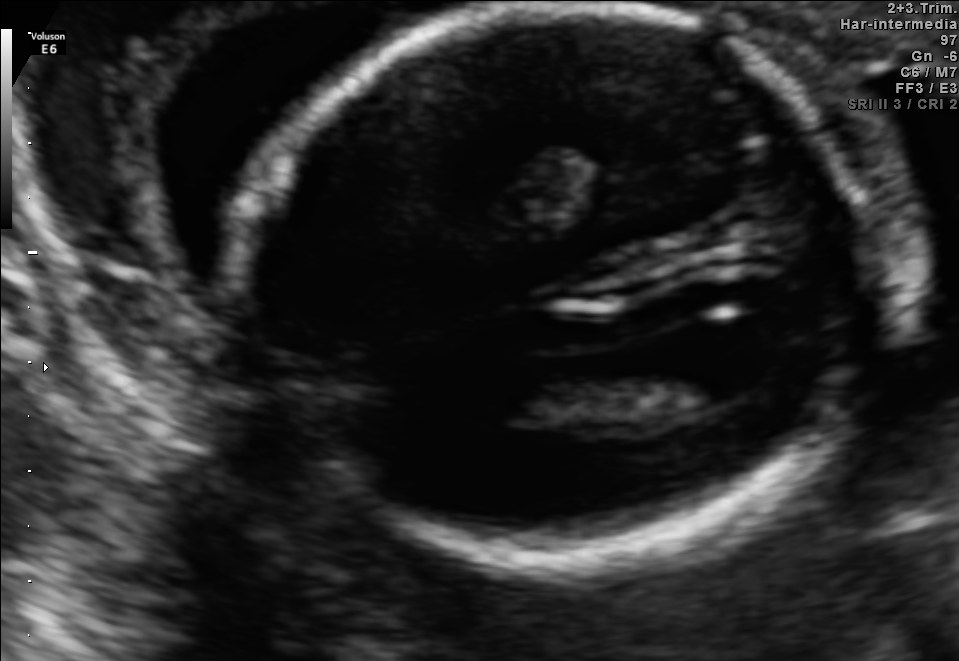
In this fetal brain, trans-ventricular plane, give the bounding box of the fetal head.

[227,4,884,579]